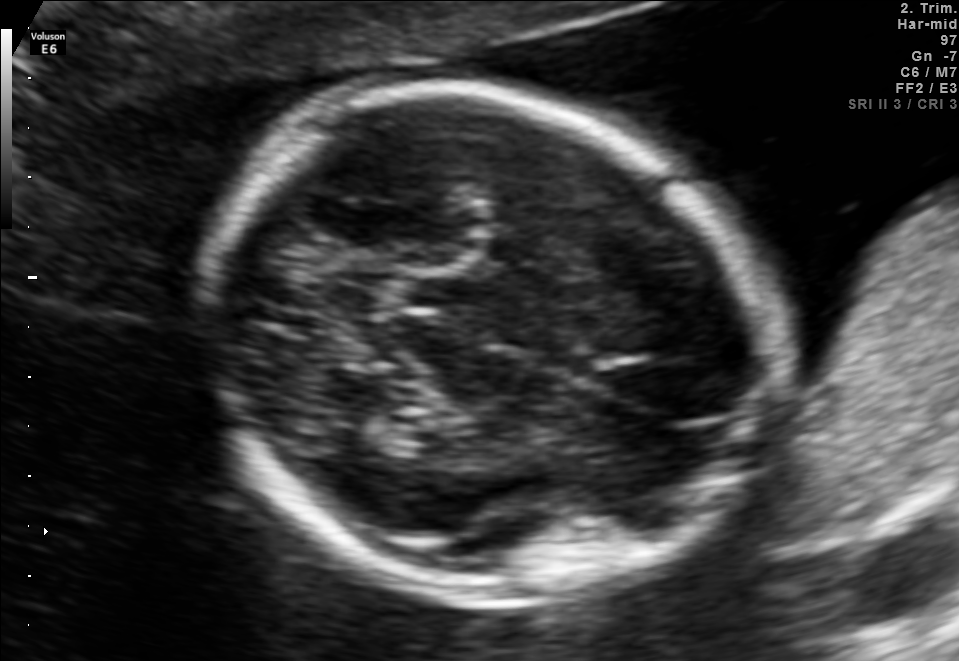
This is a 2D ultrasound frame. Does it show fetal abdomen, fetal brain, fetal femur, fetal thorax, maternal cervix, or other? If it's fetal brain and one of the three standard brain planes (trans-thalamic, trans-cerebellum, trans-ventricular), name which.

Fetal brain (trans-thalamic plane)